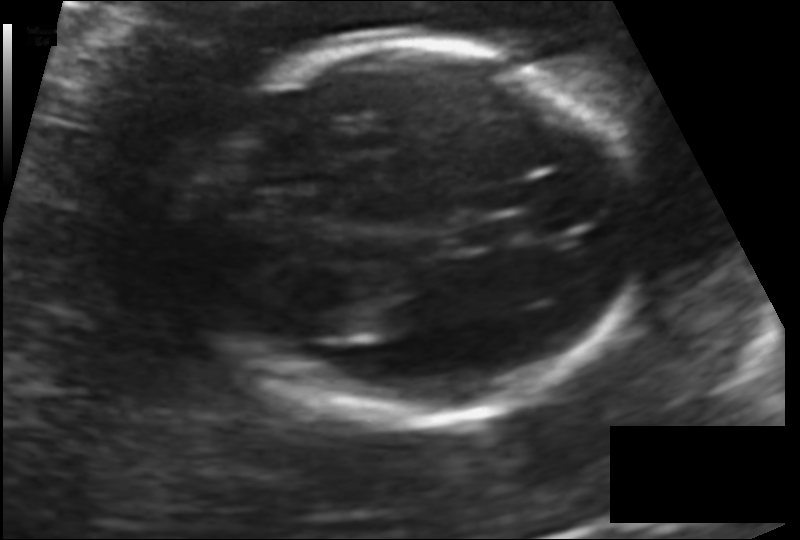
In this fetal head ultrasound, give the bounding box of the fetal head. Image width: 104.5 mm.

[196,38,634,423]